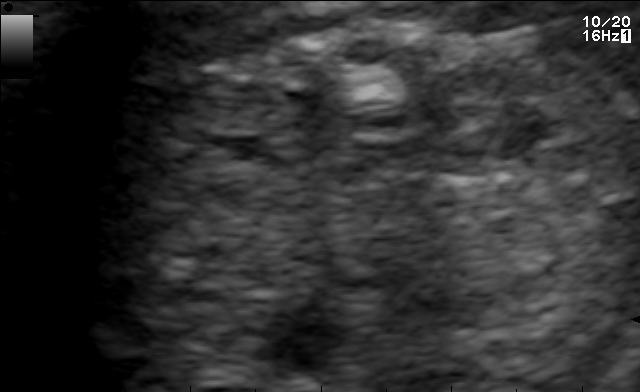
Which standard ultrasound plane is shown: fetal abdomen, fetal brain, fetal femur, fetal thorax, maternal cervix, or other? If it's fetal brain and one of the three standard brain planes (trans-thalamic, trans-cerebellum, trans-ventricular), name which.

Other